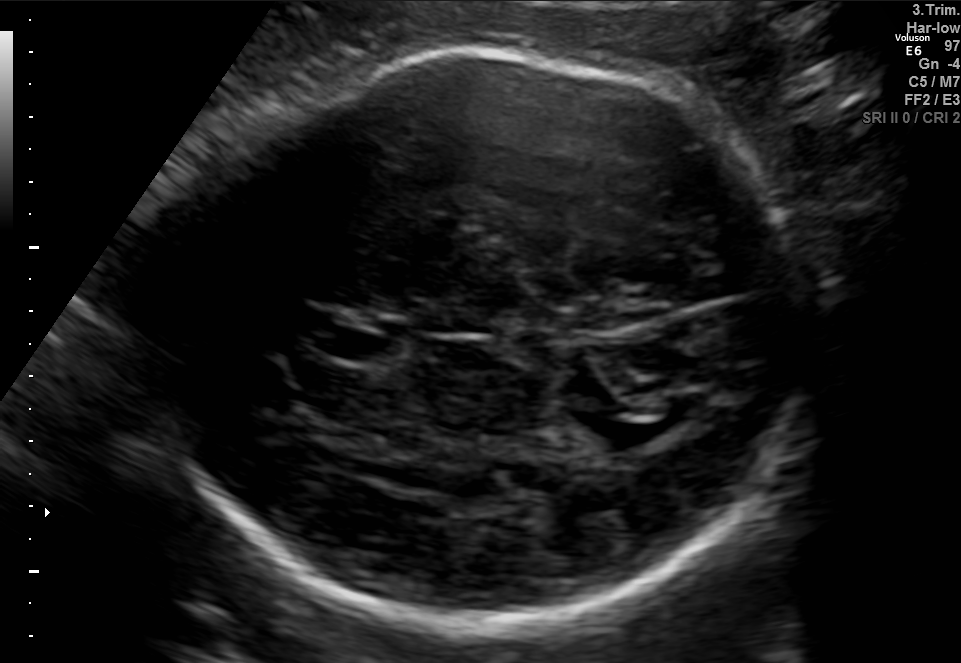
Fetal brain, trans-thalamic plane. Give [x1,y1,x2,y2] bounding boxes for each visible structure among: fetal head, CSP, LV.

Head: [143,52,824,627]
CSP: [314,320,389,368]
Lateral ventricle: [575,383,681,465]